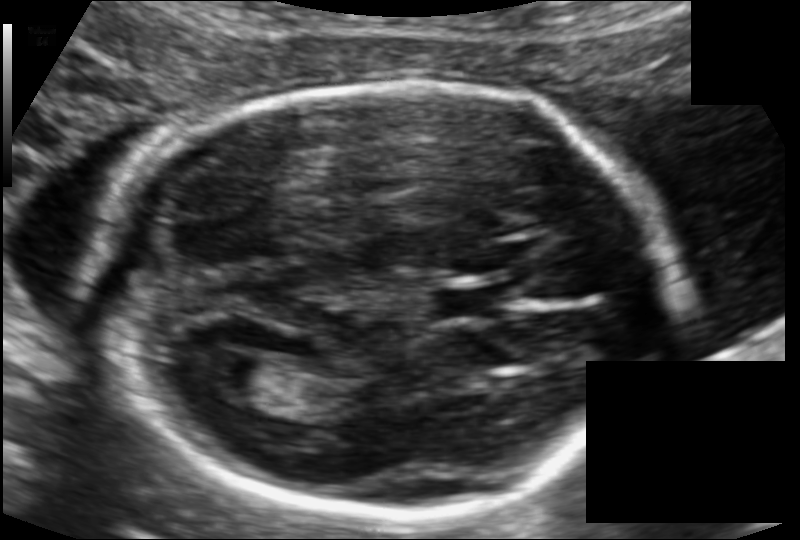
Fetal head ultrasound. Image width: 87.3 mm. Locate the cavum septum pellucidum.

CSP: [428,280,504,325]